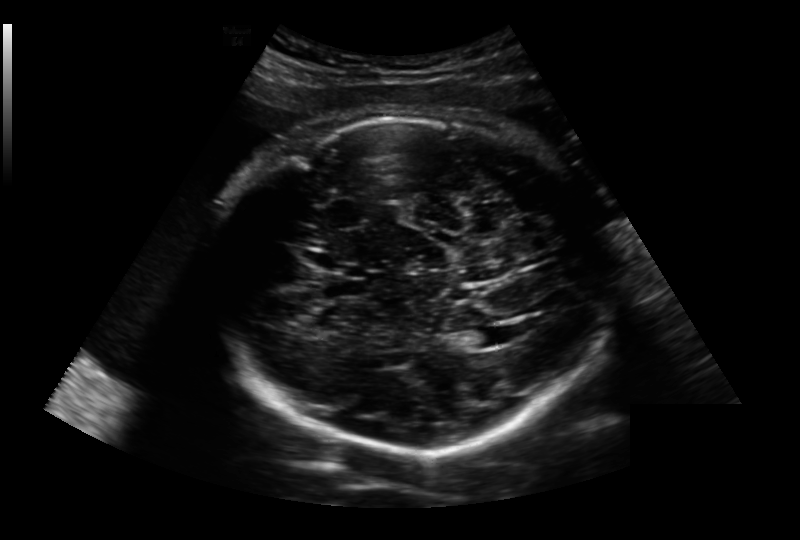
Fetal head ultrasound. Image width: 188.7 mm. Locate the fetal head and, if visible, the cavum septum pellucidum (CSP) and lateral ventricle (LV). Give bounding boxes as [x1,y1,x2,y2].

Head: [208,115,609,454]
CSP: [320,277,372,300]
Lateral ventricle: [461,324,509,351]